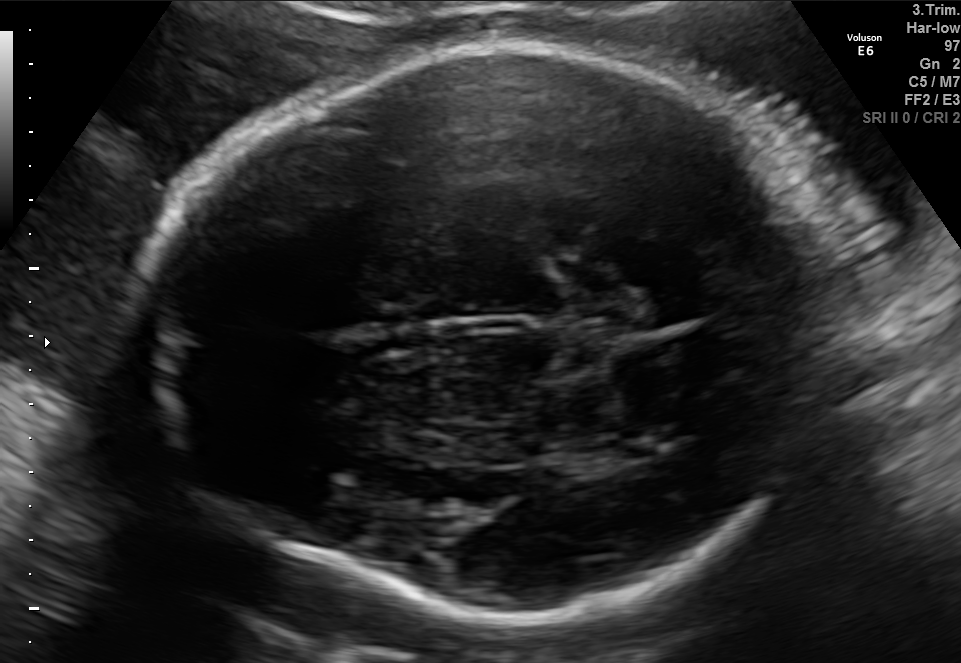
Identify the standard plane in this ultrasound image: fetal abdomen, fetal brain, fetal femur, fetal thorax, maternal cervix, or other. If it's fetal brain and one of the three standard brain planes (trans-thalamic, trans-cerebellum, trans-ventricular), name which.

Fetal brain (trans-thalamic plane)